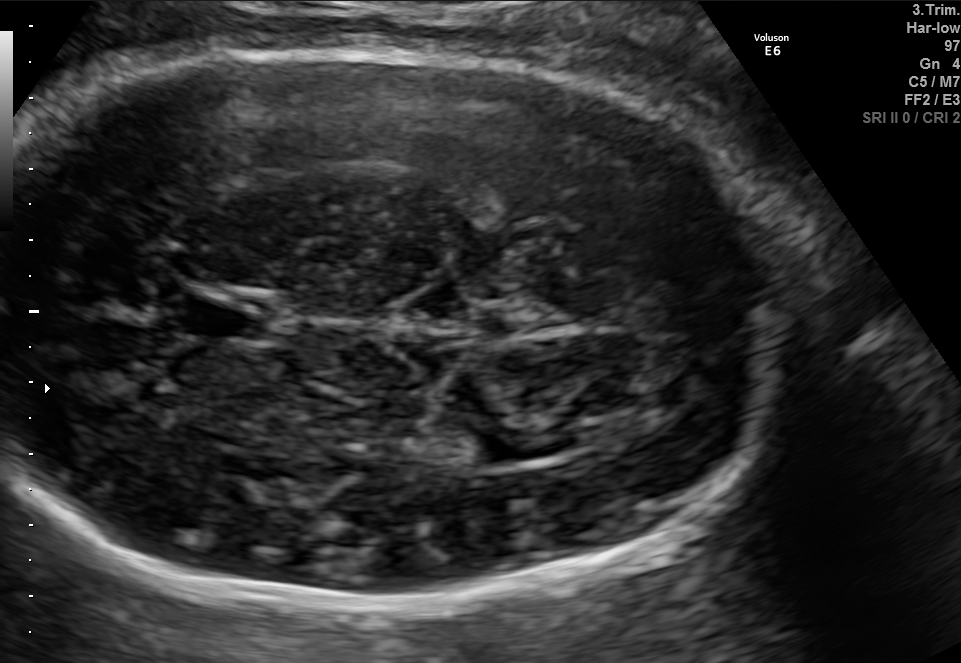
Fetal brain, trans-thalamic plane. Locate the fetal head and, if visible, the cavum septum pellucidum (CSP) and lateral ventricle (LV). Give bounding boxes as [x1,y1,x2,y2].

Head: [4,49,789,614]
CSP: [183,296,270,337]
Lateral ventricle: [472,420,563,467]